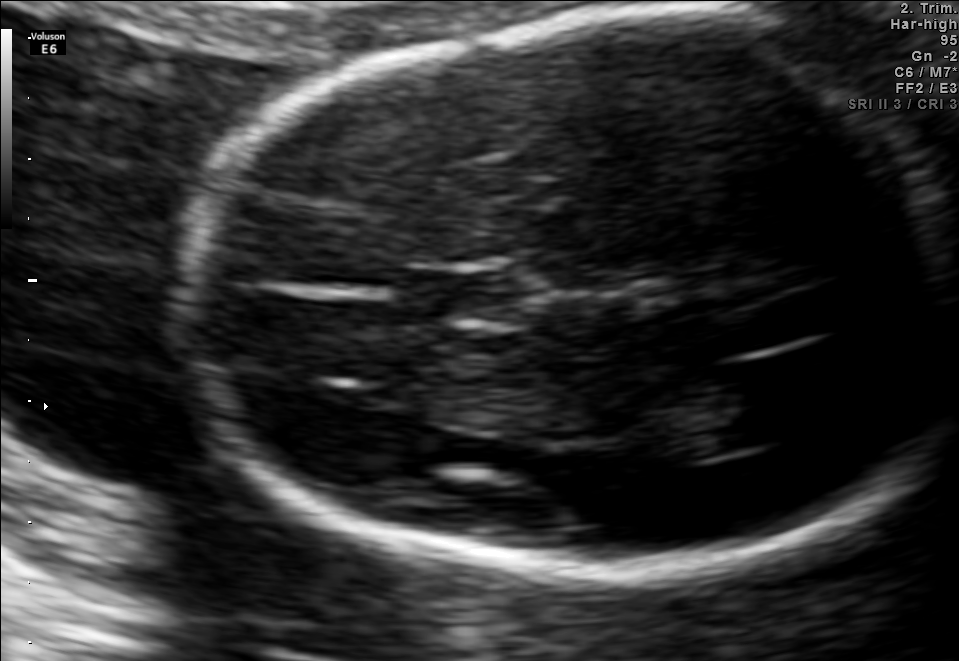
Fetal brain, trans-thalamic plane. Give [x1,y1,x2,y2] bounding boxes for each visible structure among: fetal head, CSP, LV.

Head: [182,19,955,572]
CSP: [404,274,517,320]
Lateral ventricle: [665,363,802,463]